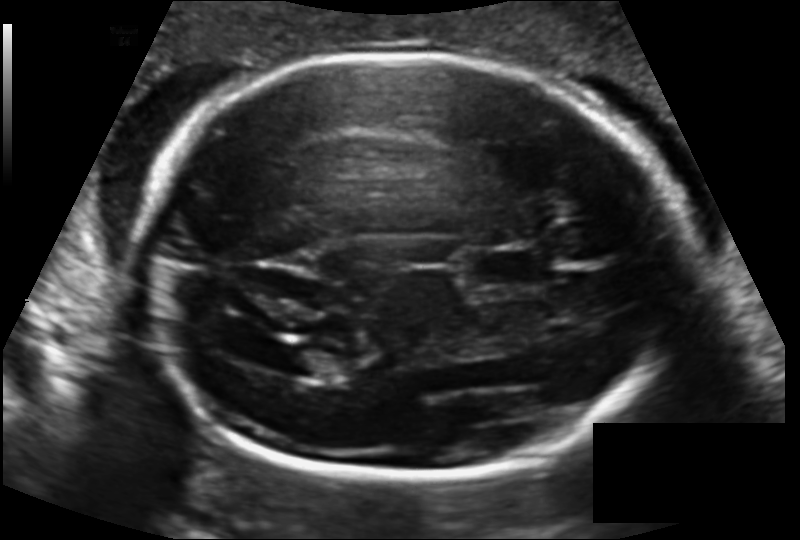
From this fetal ultrasound, estimate the head circumference (image width 112.0 mm).

Head circumference: 219.8 mm.